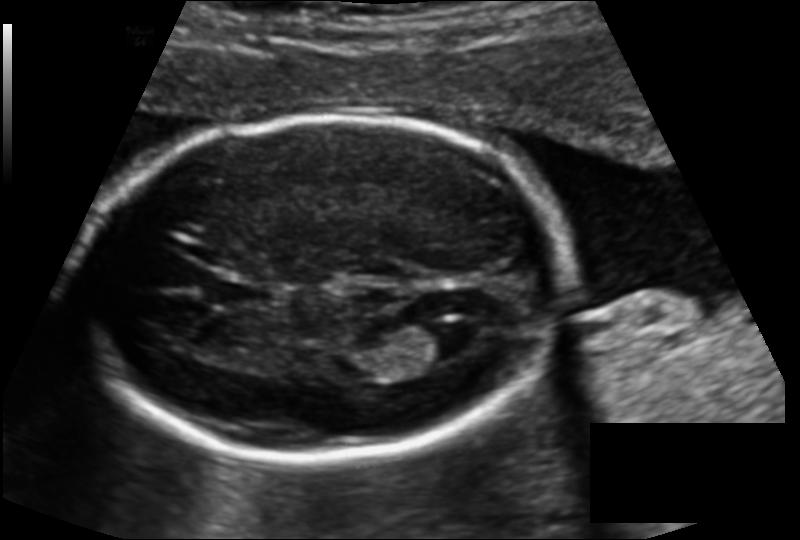
Fetal head ultrasound. Image width: 109.1 mm. Locate the cavum septum pellucidum.

CSP: [207,274,272,312]